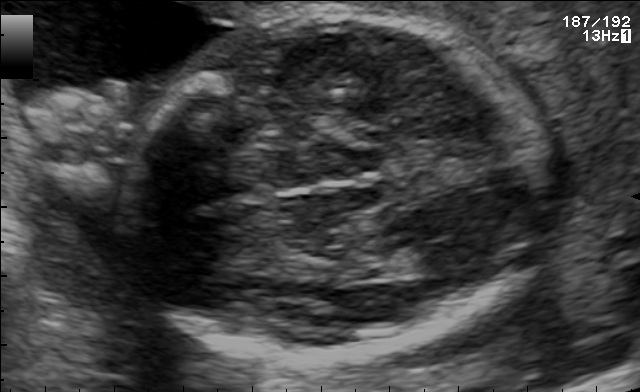
Fetal brain, trans-thalamic plane. Locate the fetal head.

Head: [114,14,550,358]